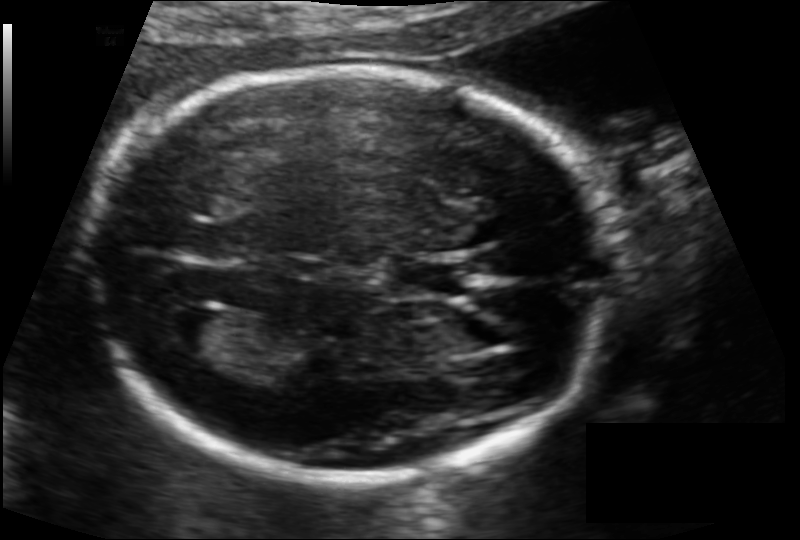
Fetal head ultrasound. Image width: 91.1 mm. Where is the lateral ventricle?

Lateral ventricle bounding box: [157,302,228,358]